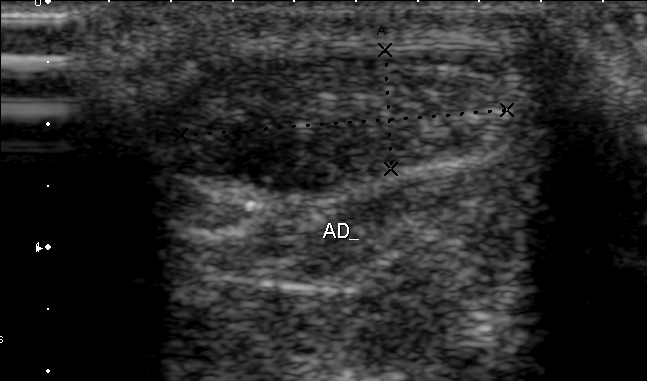
Identify the standard plane in this ultrasound image: fetal abdomen, fetal brain, fetal femur, fetal thorax, maternal cervix, or other. If it's fetal brain and one of the three standard brain planes (trans-thalamic, trans-cerebellum, trans-ventricular), name which.

Other